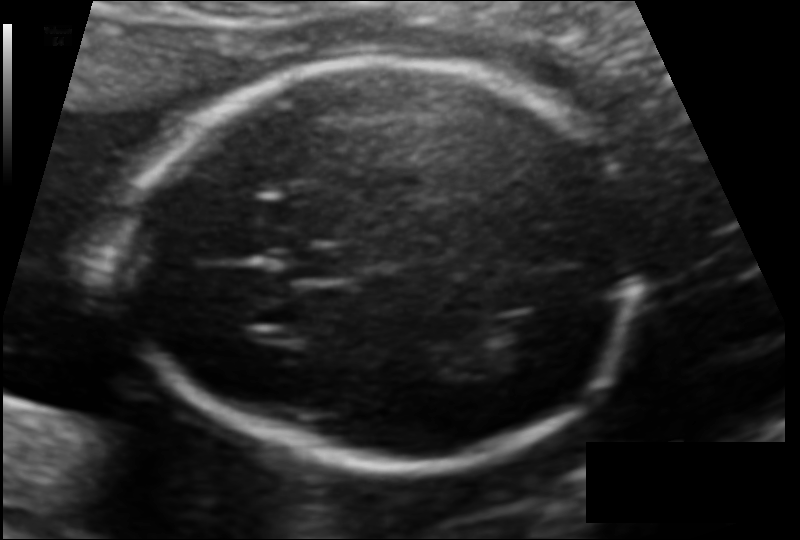
What is the fetal head circumference? Image width is 92.5 mm.

171.8 mm